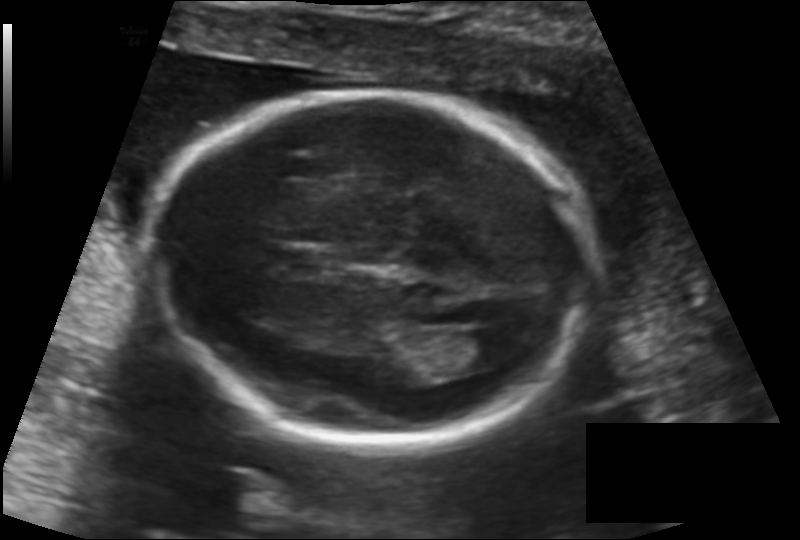
In this fetal head ultrasound, give the bounding box of the cavum septum pellucidum. Image width: 109.6 mm.

[278,248,330,276]